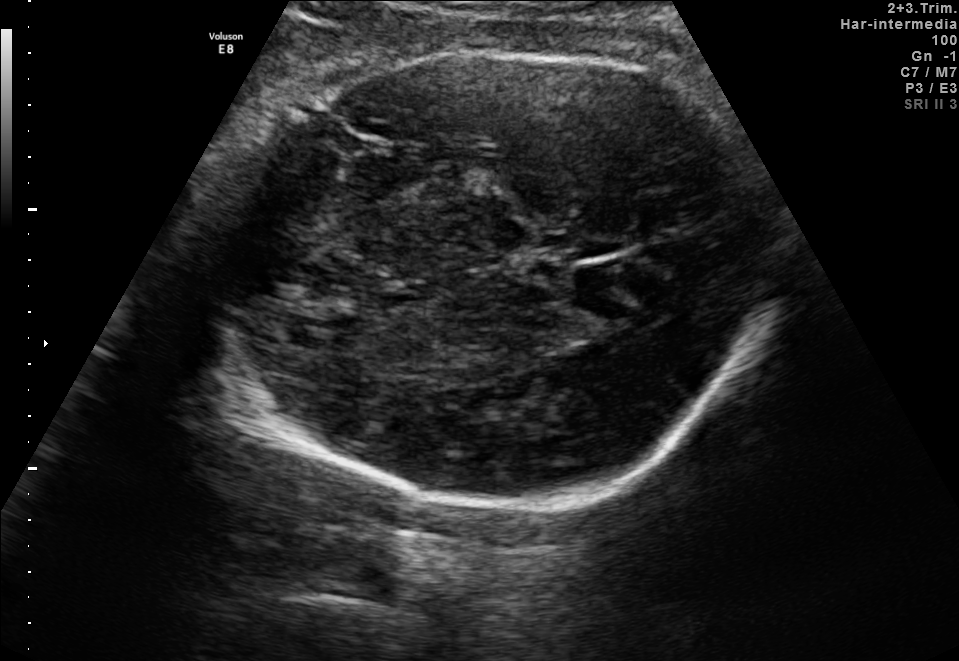
Fetal brain, trans-thalamic plane. Locate the fetal head and, if visible, the cavum septum pellucidum (CSP) and lateral ventricle (LV). Give bounding boxes as [x1,y1,x2,y2].

Head: [206,44,779,519]